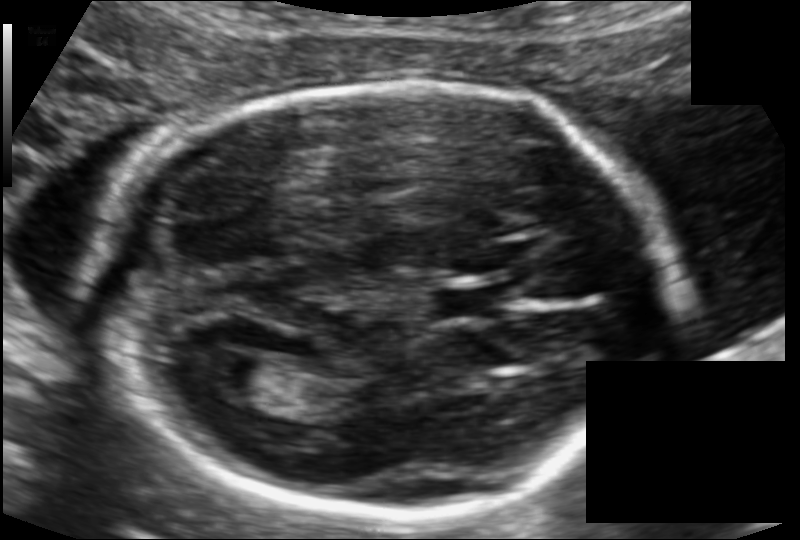
What is the fetal head circumference? Image width is 87.3 mm.

180.7 mm